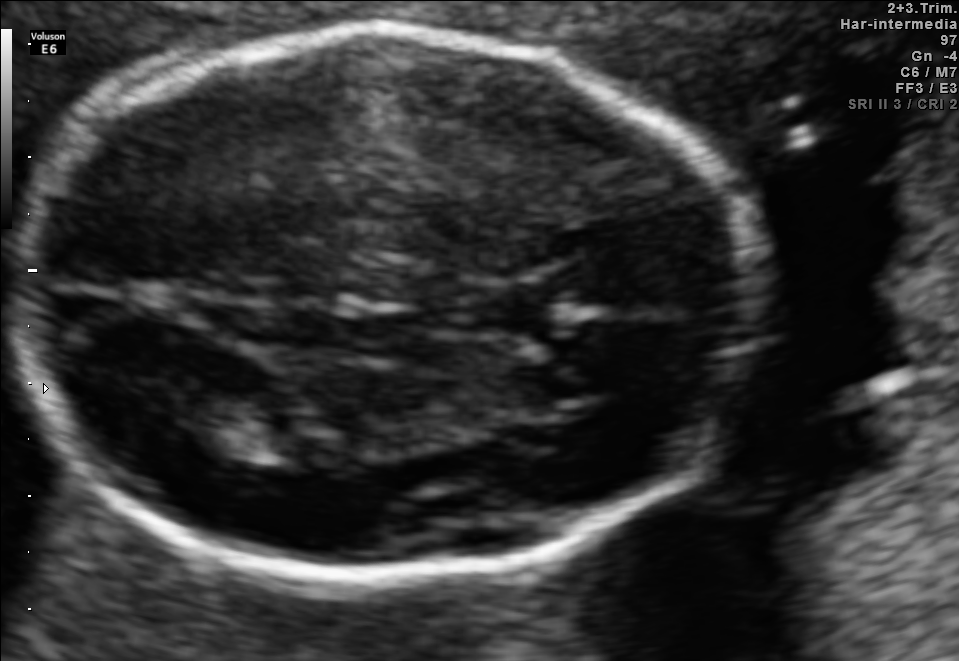
Fetal brain, trans-thalamic plane. Locate the fetal head.

Head: [9,34,746,567]